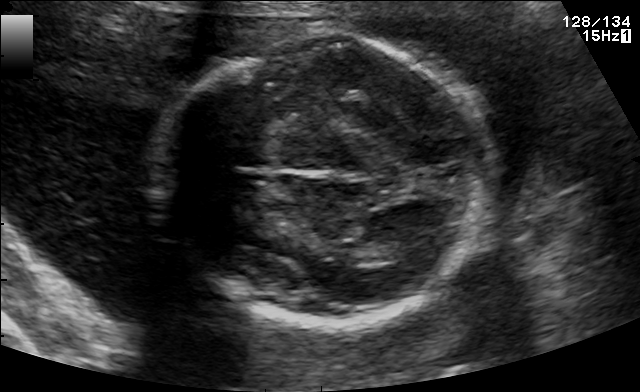
Fetal brain, trans-thalamic plane. Locate the fetal head.

Head: [153,38,495,323]